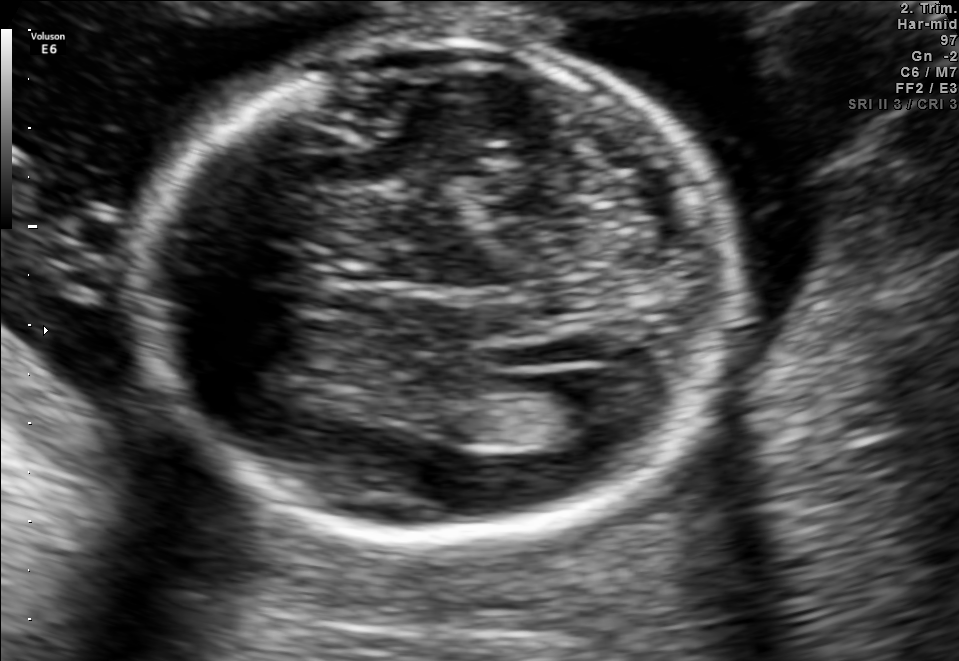
Fetal brain, trans-ventricular plane. Where is the fetal head?

Head bounding box: [124,27,753,548]